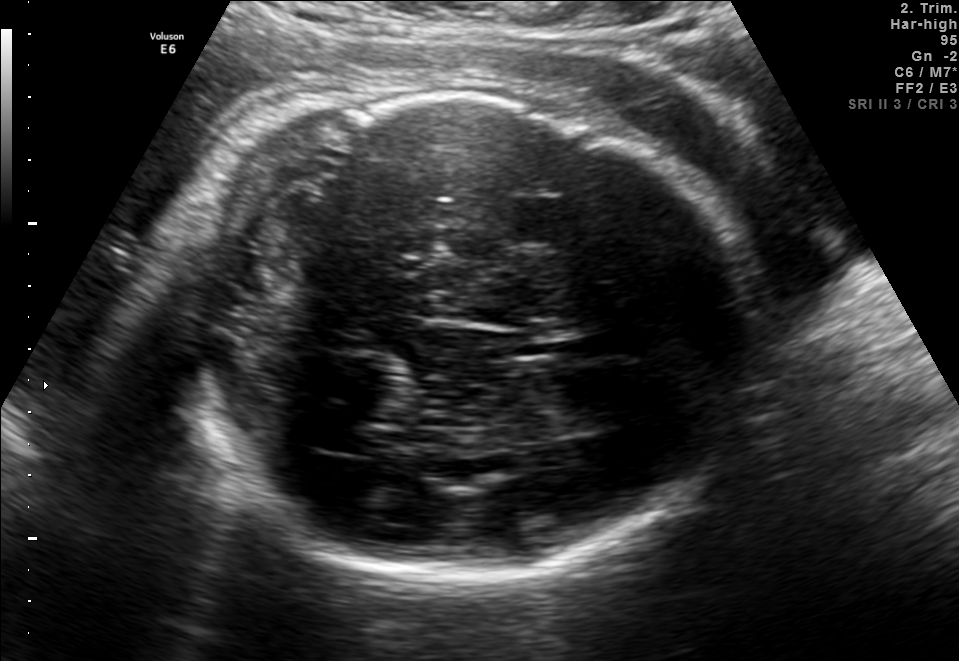
This is a 2D ultrasound frame. Does it show fetal abdomen, fetal brain, fetal femur, fetal thorax, maternal cervix, or other? If it's fetal brain and one of the three standard brain planes (trans-thalamic, trans-cerebellum, trans-ventricular), name which.

Fetal brain (trans-thalamic plane)